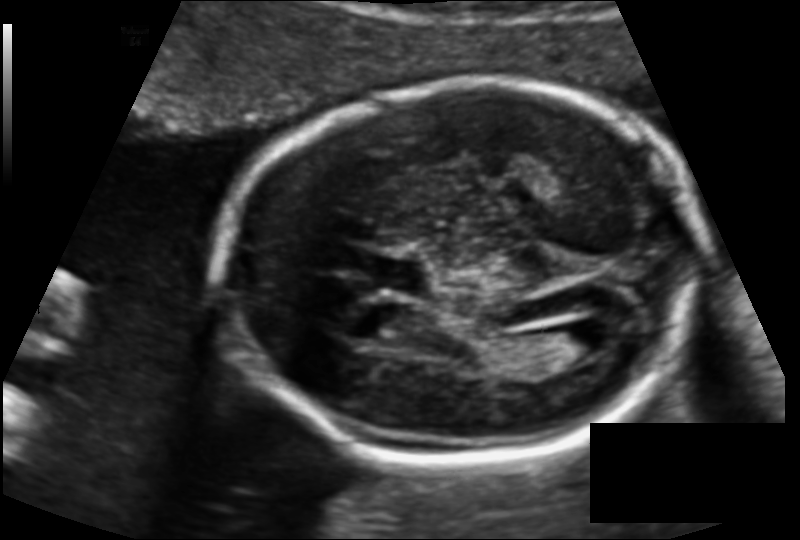
Fetal head ultrasound. Image width: 99.5 mm. Where is the lateral ventricle?

Lateral ventricle bounding box: [542,320,618,371]